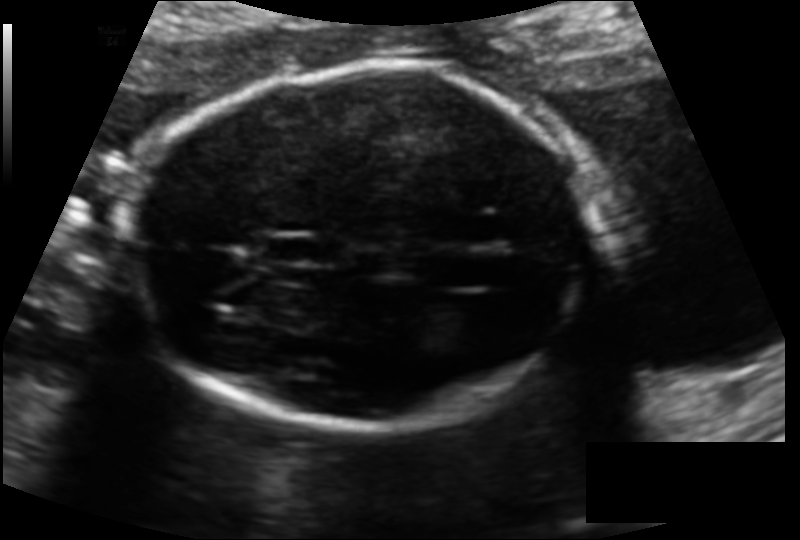
Fetal head ultrasound. Image width: 101.0 mm. Give [x1,y1,x2,y2] bounding boxes for each visible structure among: fetal head, CSP, LV.

Head: [127,65,591,429]
CSP: [263,234,318,264]